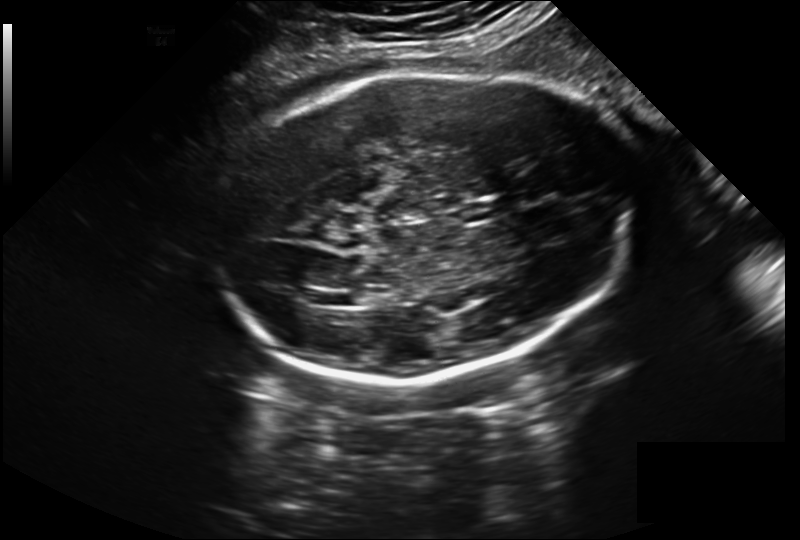
Fetal head ultrasound. Image width: 194.5 mm. Where is the fetal head?

Head bounding box: [210,69,633,380]